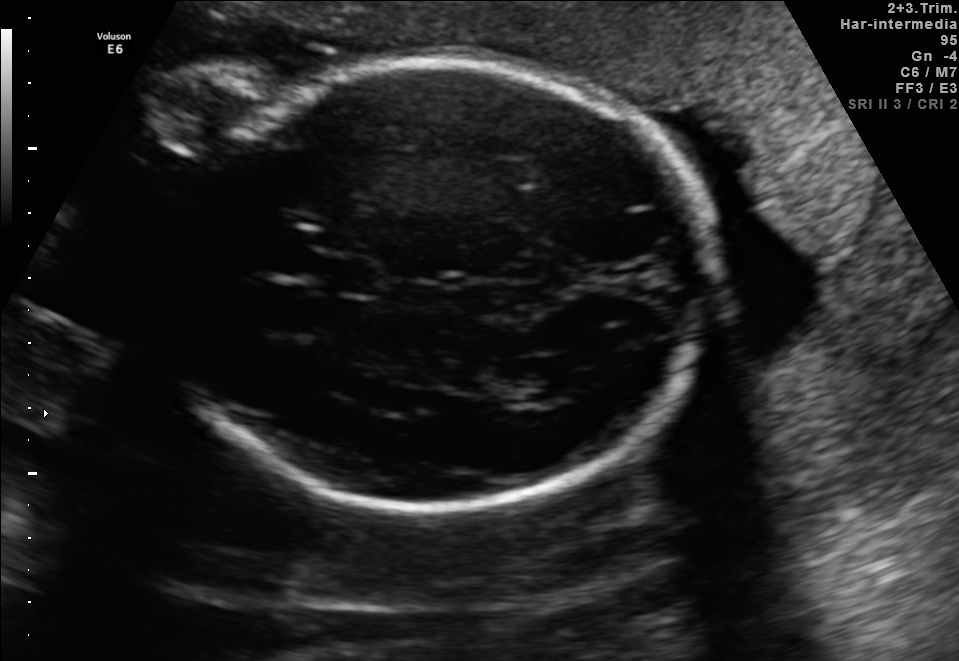
This is a 2D ultrasound frame. Does it show fetal abdomen, fetal brain, fetal femur, fetal thorax, maternal cervix, or other? If it's fetal brain and one of the three standard brain planes (trans-thalamic, trans-cerebellum, trans-ventricular), name which.

Fetal brain (trans-ventricular plane)